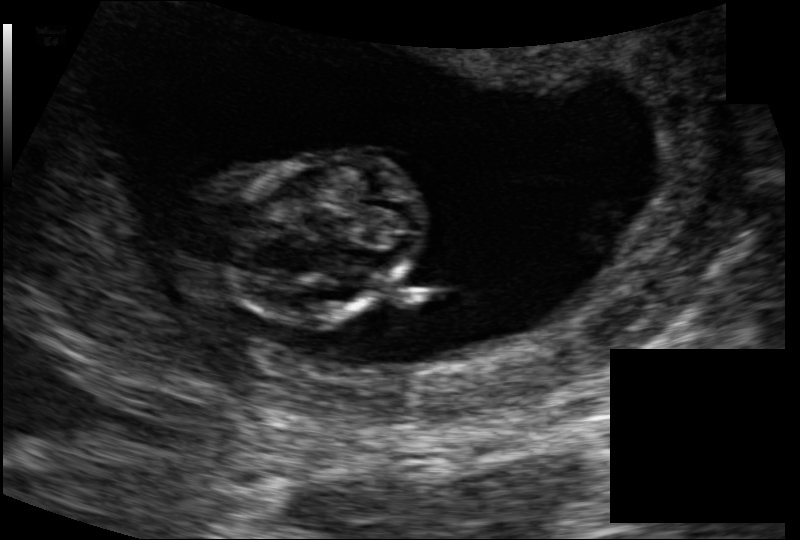
What is the fetal head circumference? Image width is 92.7 mm.

69.8 mm